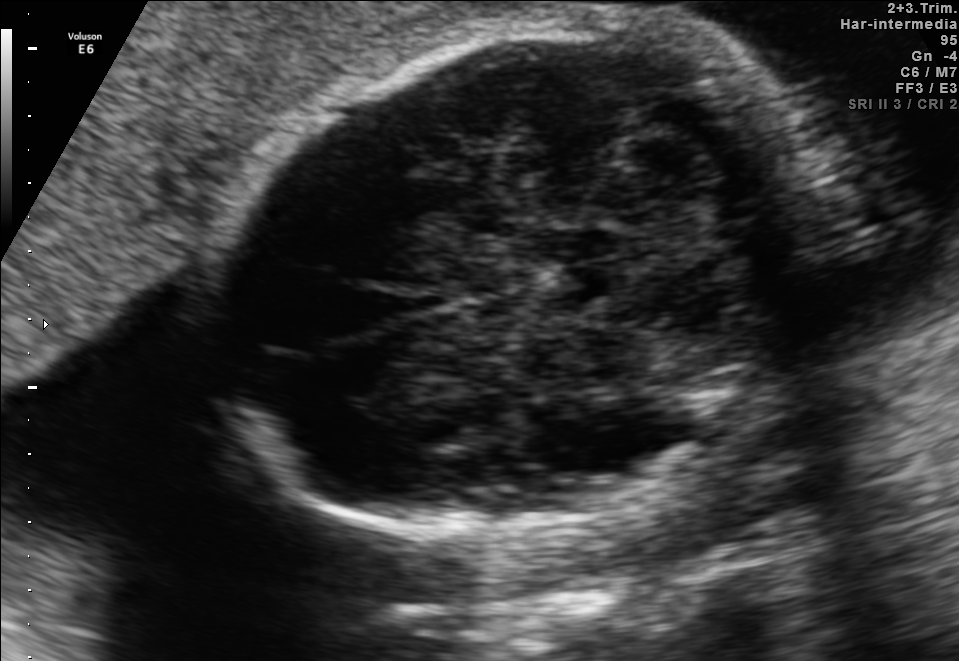
Fetal brain, trans-cerebellum plane. Give [x1,y1,x2,y2] bounding boxes for each visible structure among: fetal head, CSP, LV.

Head: [206,23,817,538]